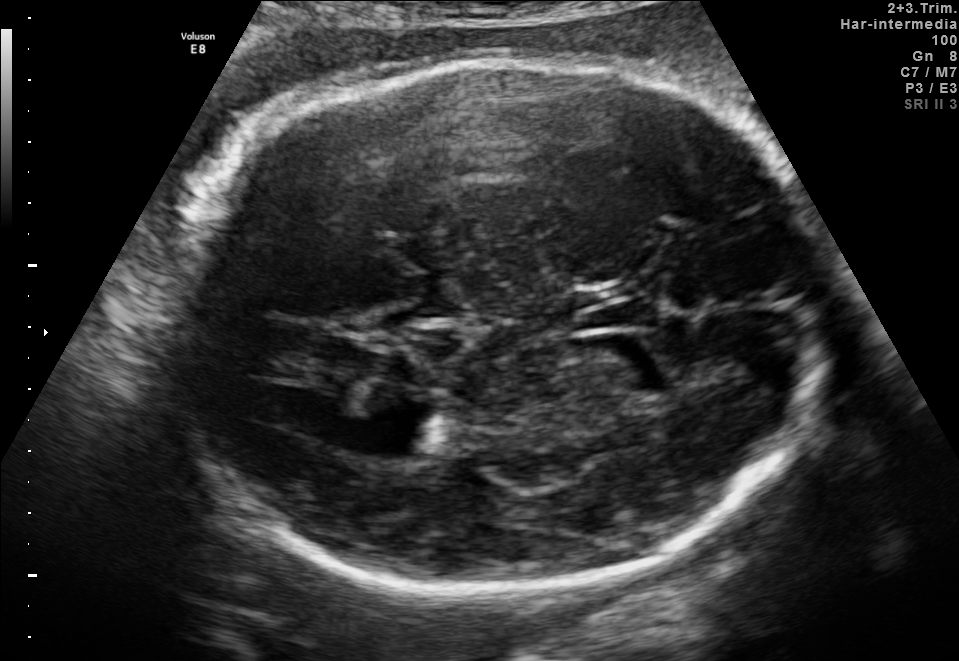
In this fetal brain, trans-thalamic plane, give the bounding box of the fetal head.

[172,55,819,594]